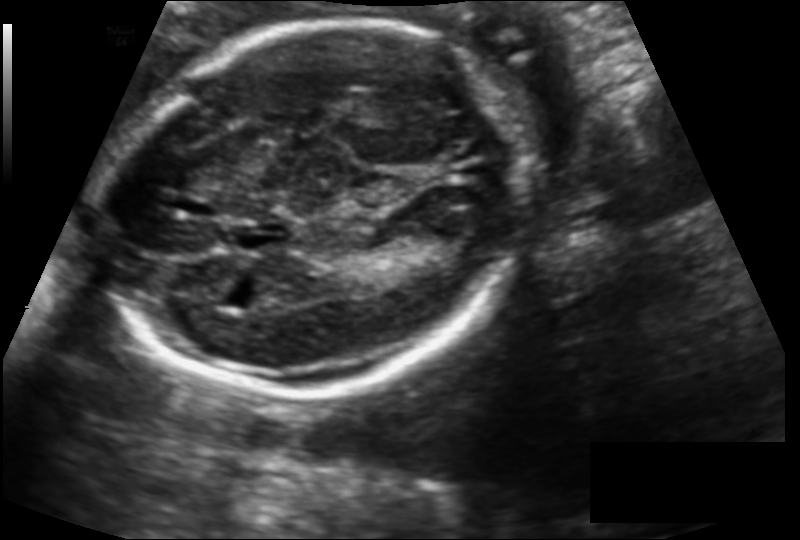
In this fetal head ultrasound, give the bounding box of the fetal head. Image width: 106.3 mm.

[100,20,535,392]